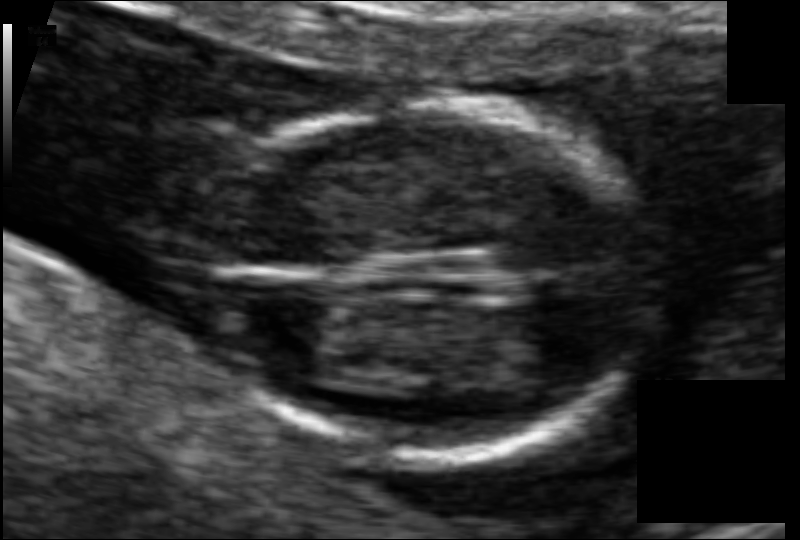
Fetal head ultrasound. Image width: 51.8 mm. Locate the fetal head.

Head: [194,103,656,460]